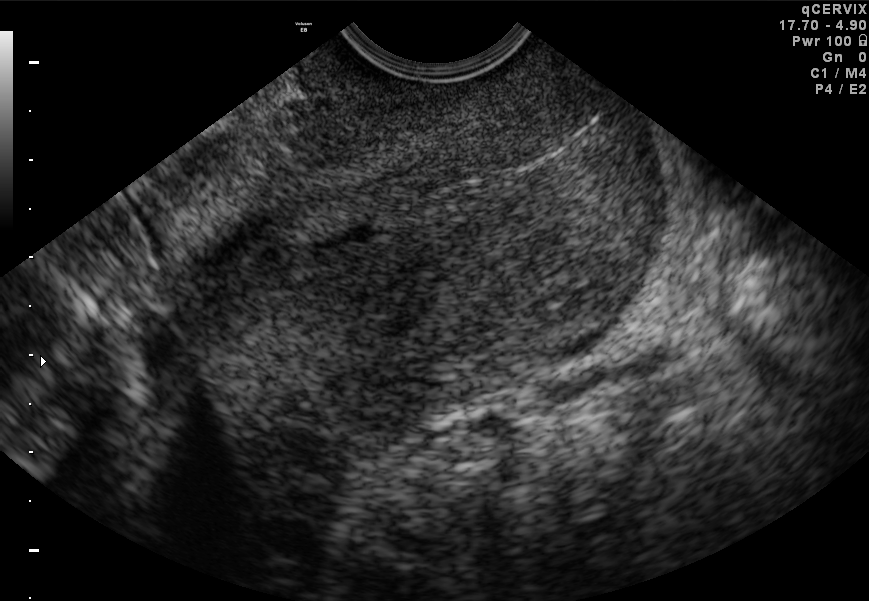
Identify the standard plane in this ultrasound image: fetal abdomen, fetal brain, fetal femur, fetal thorax, maternal cervix, or other. If it's fetal brain and one of the three standard brain planes (trans-thalamic, trans-cerebellum, trans-ventricular), name which.

Maternal cervix